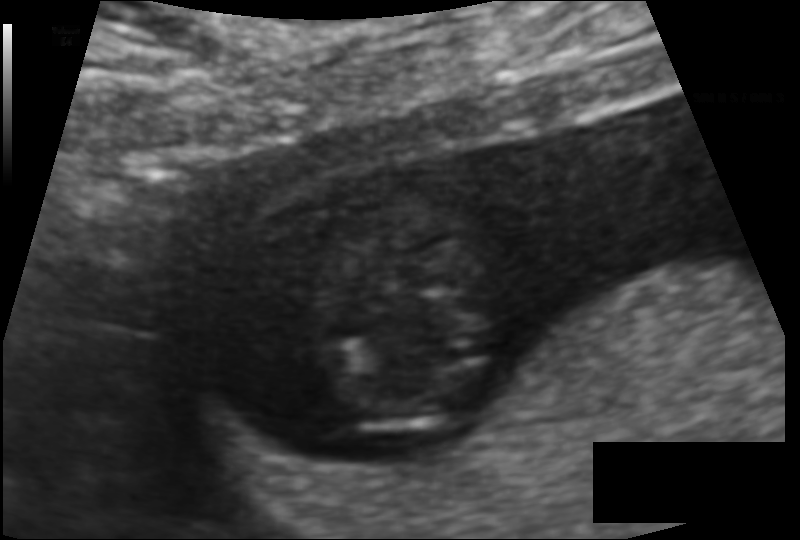
Fetal head ultrasound. Image width: 75.5 mm. Locate the fetal head and, if visible, the cavum septum pellucidum (CSP) and lateral ventricle (LV). Give bounding boxes as [x1,y1,x2,y2].

Head: [308,199,504,435]